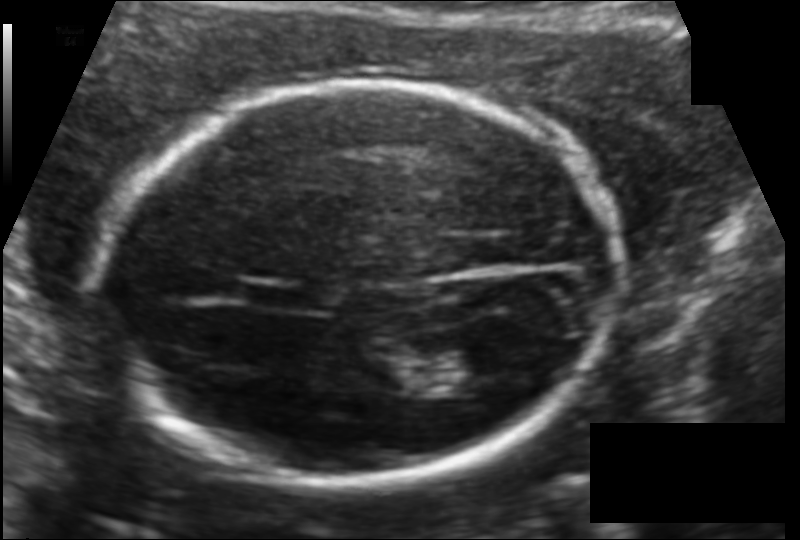
From this fetal ultrasound, estimate the head circumference (image width 96.7 mm).

Head circumference: 182.2 mm.